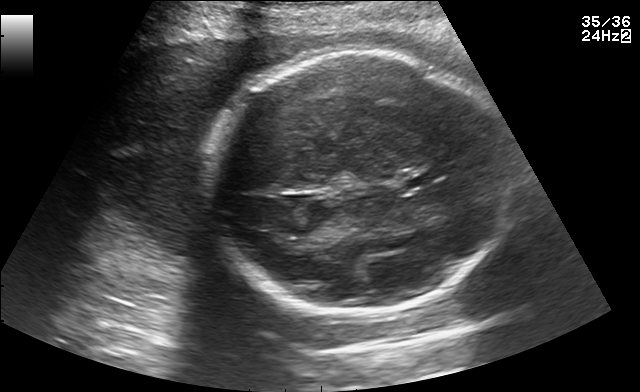
Identify the standard plane in this ultrasound image: fetal abdomen, fetal brain, fetal femur, fetal thorax, maternal cervix, or other. If it's fetal brain and one of the three standard brain planes (trans-thalamic, trans-cerebellum, trans-ventricular), name which.

Fetal brain (trans-thalamic plane)